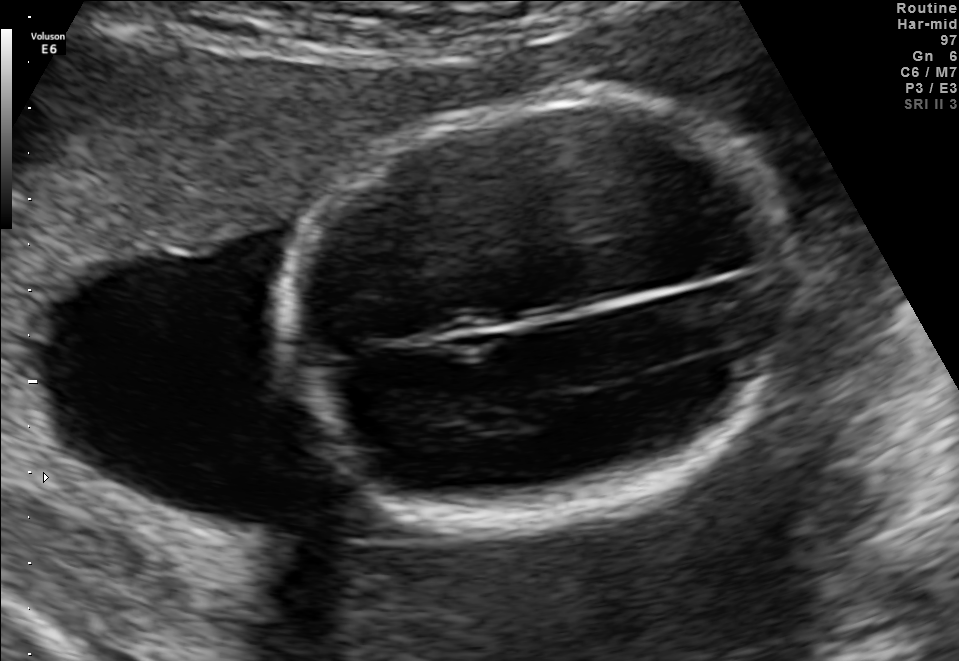
Fetal brain, trans-thalamic plane. Locate the fetal head.

Head: [291,103,790,518]